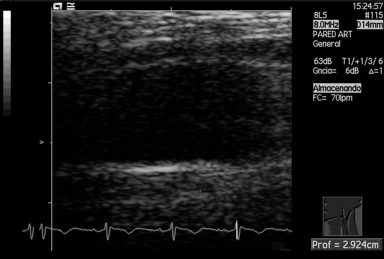
Which standard ultrasound plane is shown: fetal abdomen, fetal brain, fetal femur, fetal thorax, maternal cervix, or other? If it's fetal brain and one of the three standard brain planes (trans-thalamic, trans-cerebellum, trans-ventricular), name which.

Other